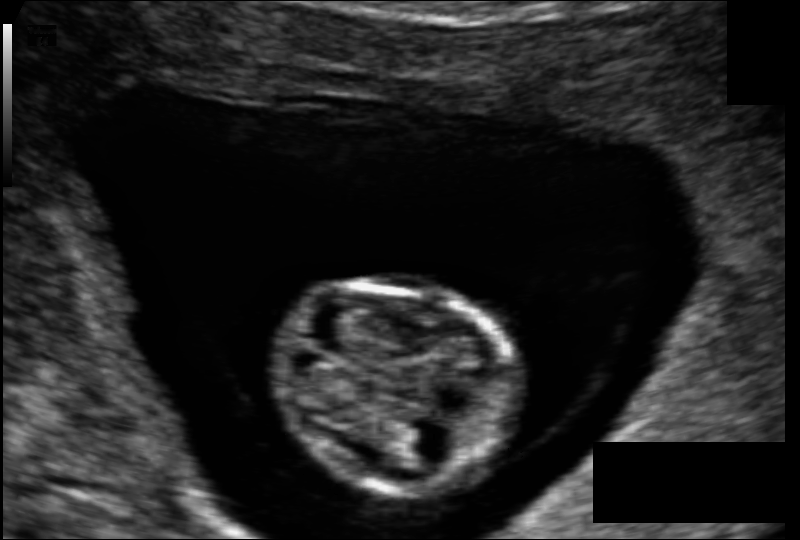
Fetal head ultrasound. Image width: 71.4 mm. Locate the fetal head.

Head: [275,285,520,490]